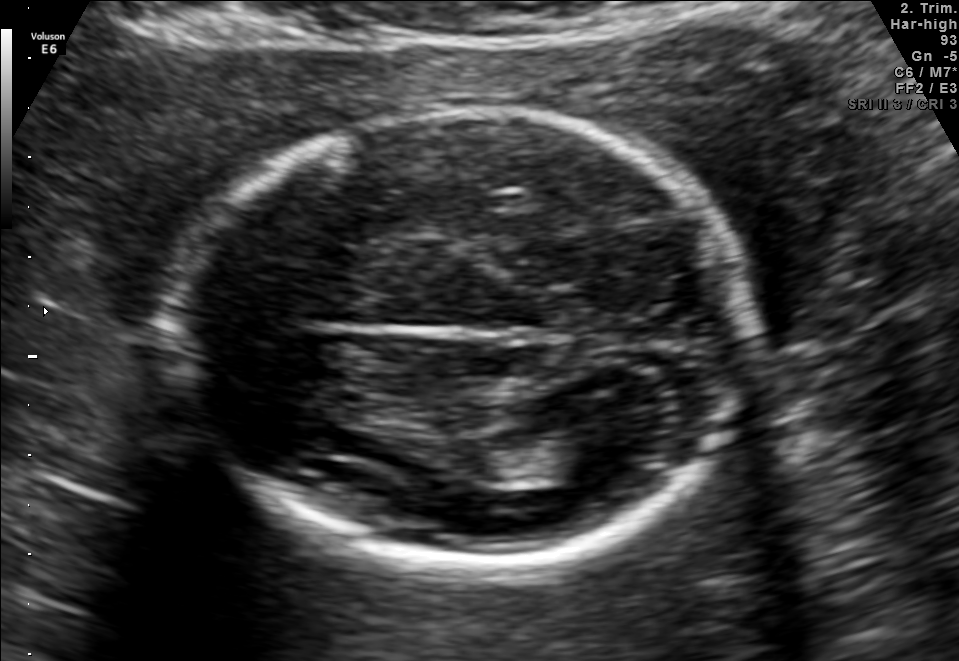
In this fetal brain, trans-thalamic plane, give the bounding box of the fetal head.

[171,107,752,564]